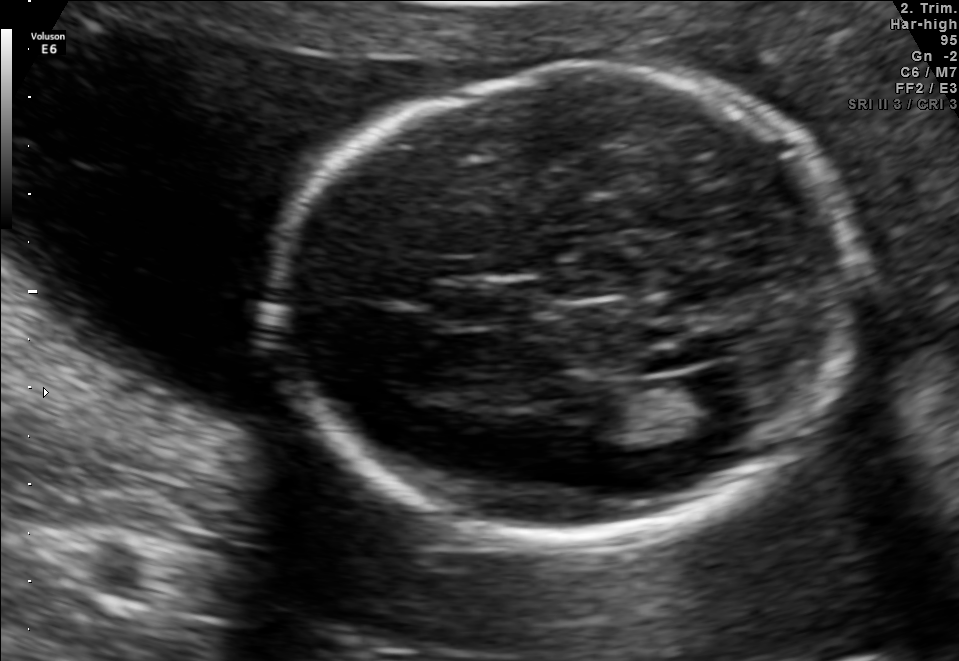
Fetal brain, trans-ventricular plane. Where is the cavum septum pellucidum?

CSP bounding box: [437,285,534,323]